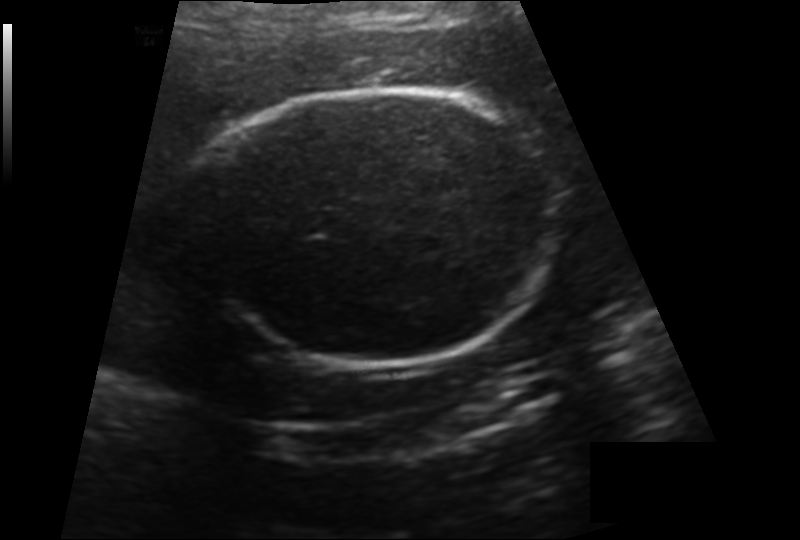
What is the fetal head circumference? Image width is 133.0 mm.

176.3 mm